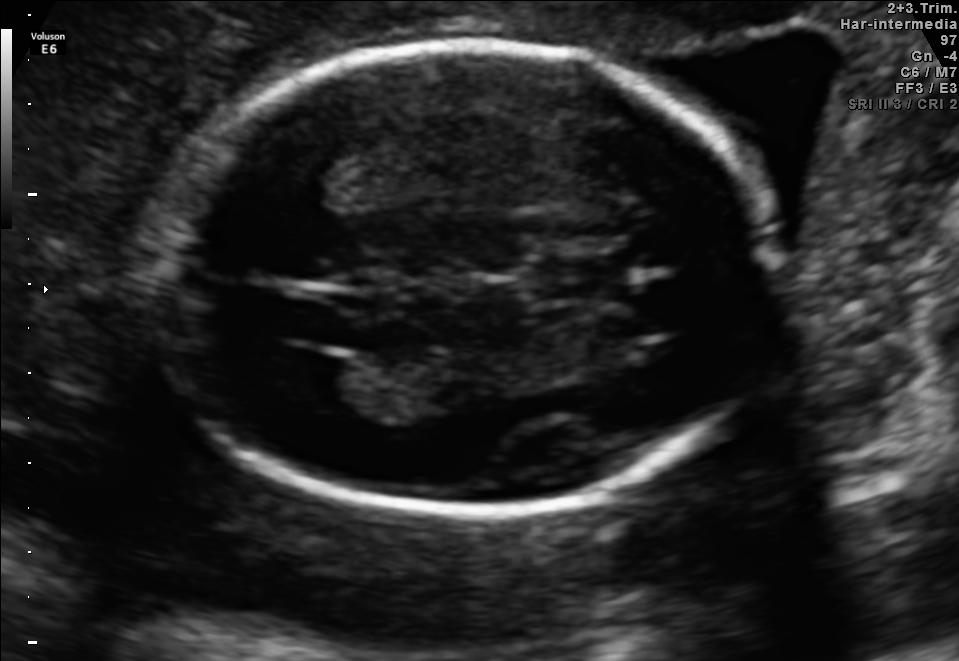
Fetal brain, trans-ventricular plane. Give [x1,y1,x2,y2] bounding boxes for each visible structure among: fetal head, CSP, LV.

Head: [144,37,797,520]
CSP: [541,259,624,298]
Lateral ventricle: [276,350,351,401]